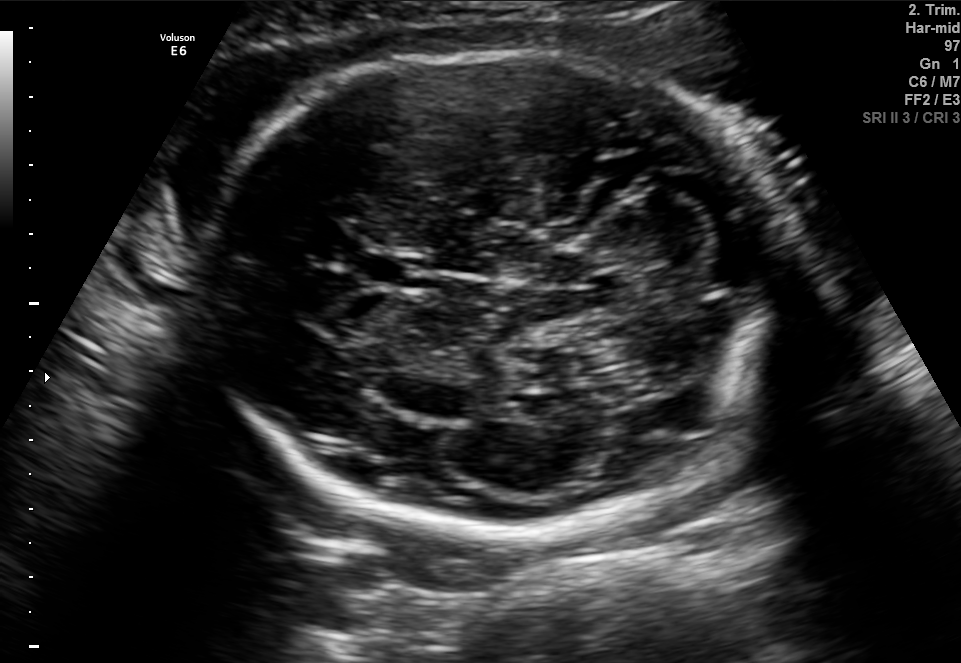
Fetal brain, trans-cerebellum plane. Locate the fetal head.

Head: [207,53,786,530]